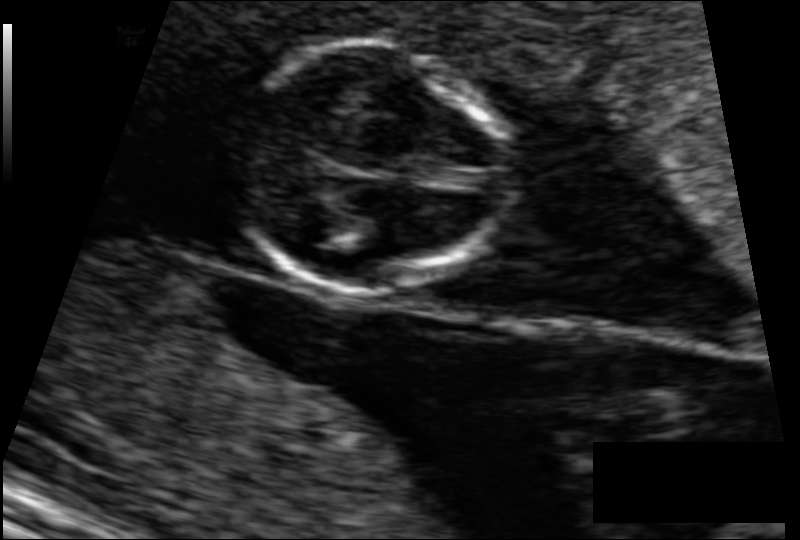
In this fetal head ultrasound, give the bounding box of the fetal head. Image width: 66.3 mm.

[232,42,510,292]